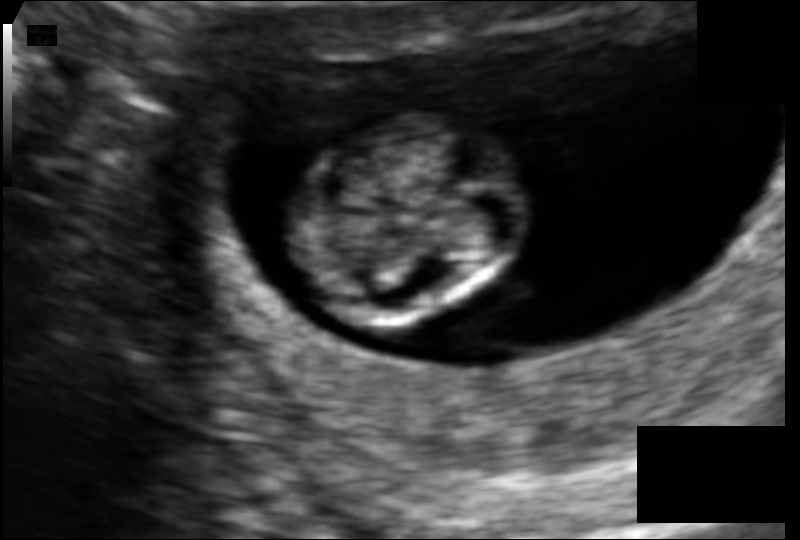
Measure the fetal head circumference shown in this ultrasound image. Image width: 66.8 mm.

Head circumference: 59.4 mm.